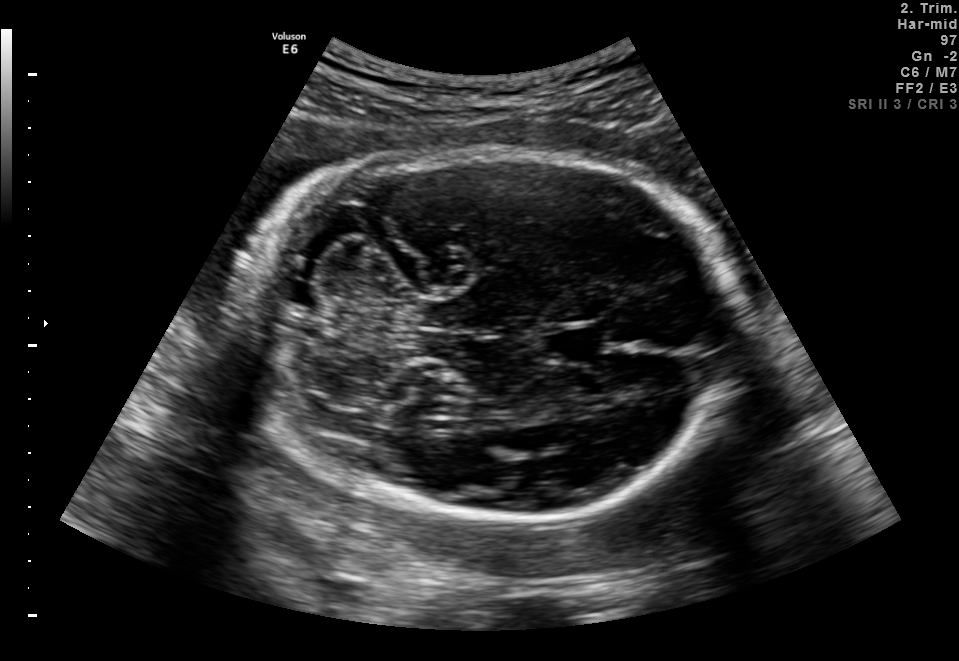
Fetal brain, trans-cerebellum plane. Locate the fetal head.

Head: [239,150,740,521]